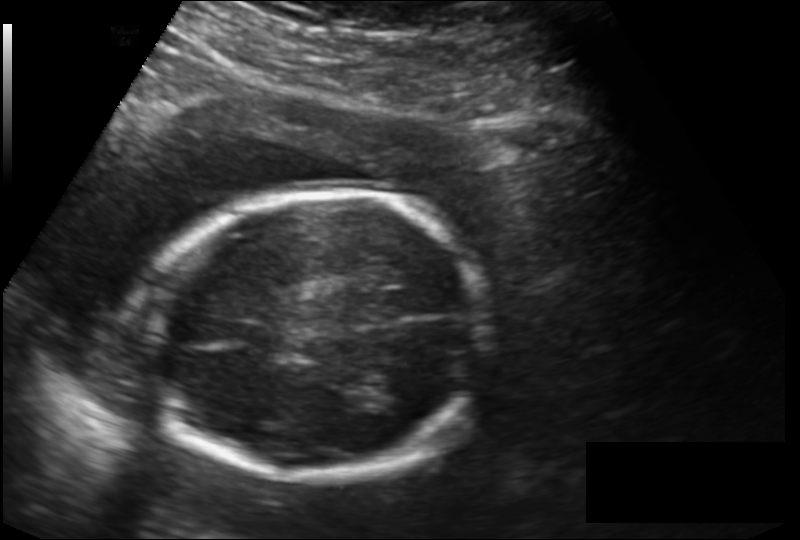
Fetal head ultrasound. Image width: 133.1 mm. Where is the fetal head?

Head bounding box: [138,193,485,476]